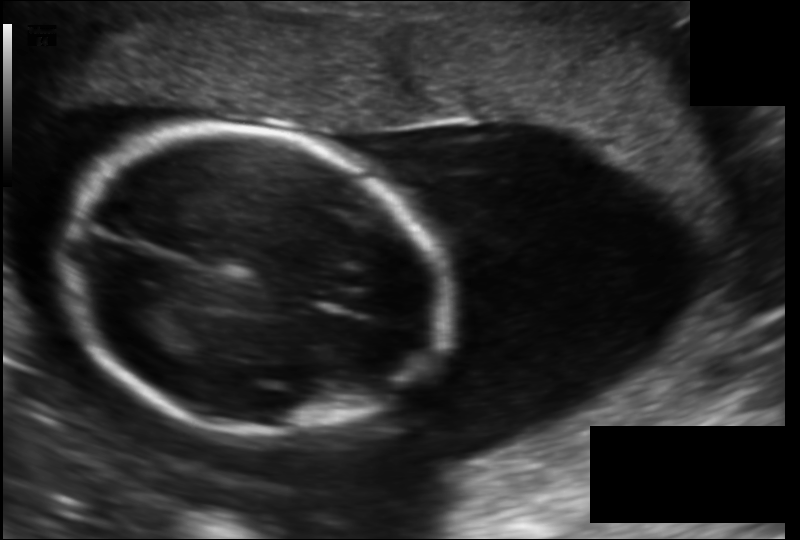
Estimate the fetal head circumference from this 2D ultrasound.

Head circumference: 175.2 mm (image width 124.6 mm).